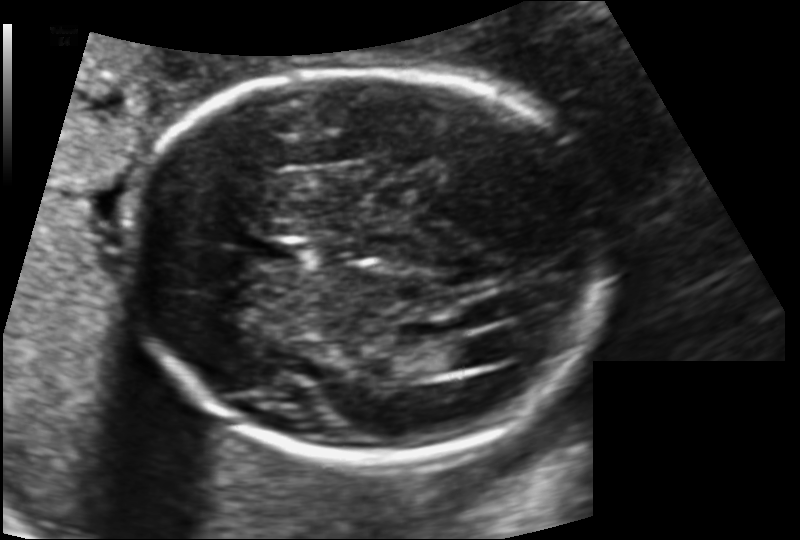
In this fetal head ultrasound, give bounding boxes for the head outline, cavum septum pellucidum (CSP), and lateral ventricle (LV), where visible. Image width: 107.8 mm.

Head: [123,68,611,457]
CSP: [254,237,312,266]
Lateral ventricle: [437,335,492,372]